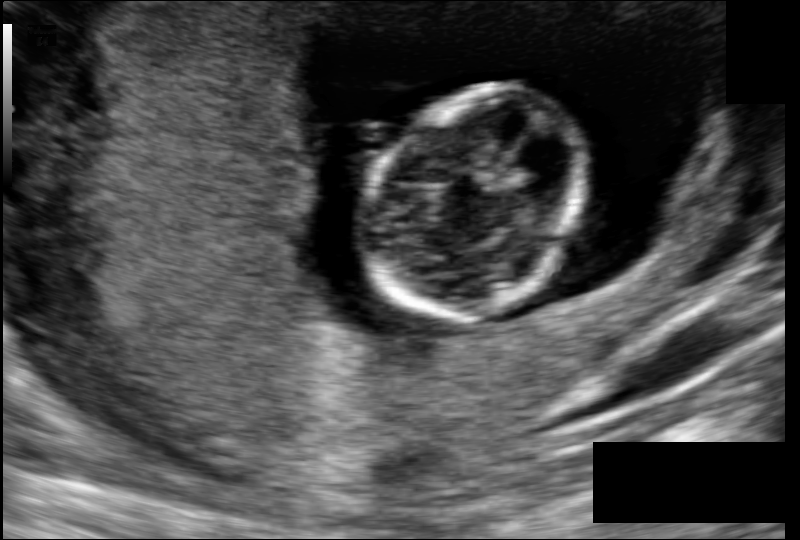
Fetal head ultrasound. Image width: 86.3 mm. Where is the fetal head?

Head bounding box: [360,86,588,324]